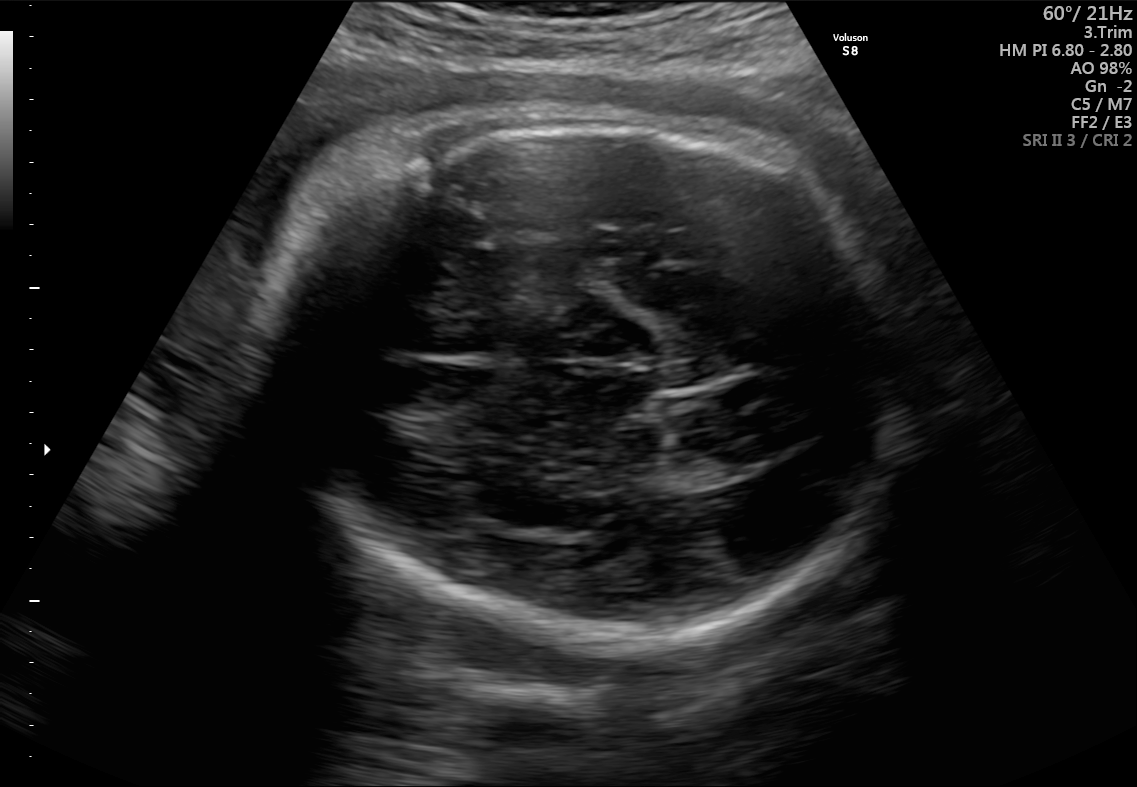
Fetal brain, trans-thalamic plane. Locate the fetal head.

Head: [280,111,909,650]